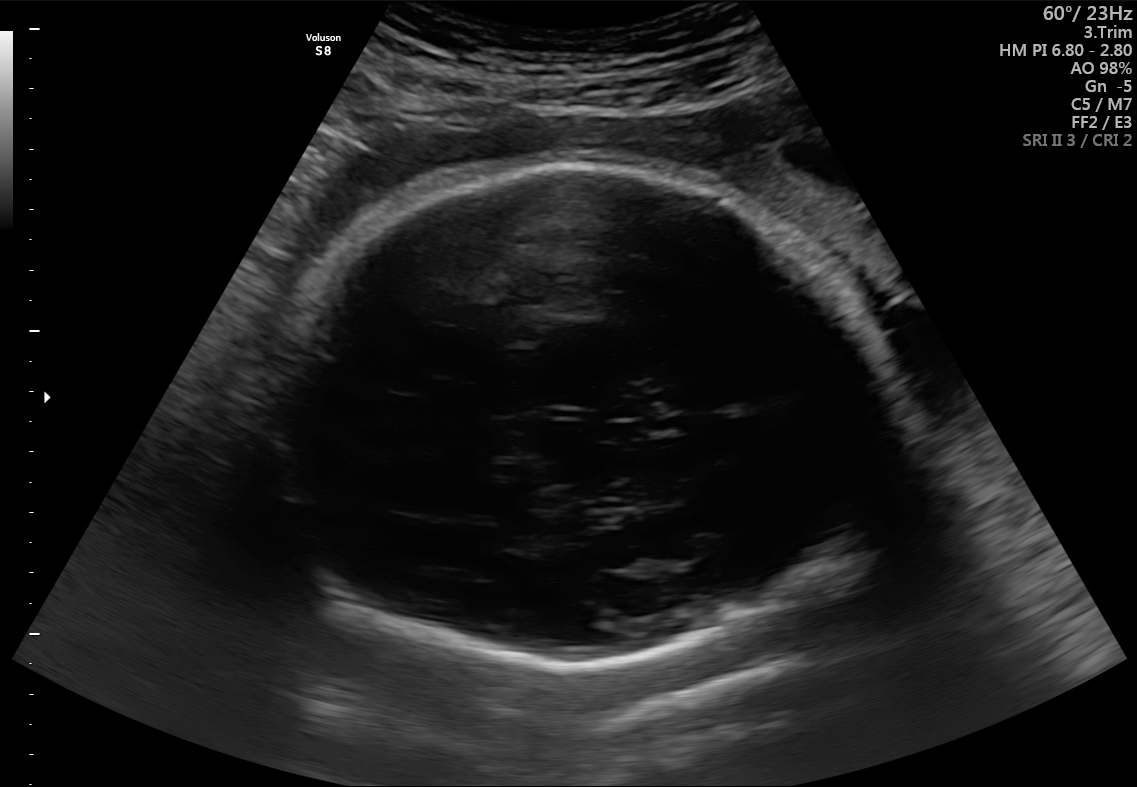
In this fetal brain, trans-thalamic plane, give the bounding box of the fetal head.

[263,161,900,664]